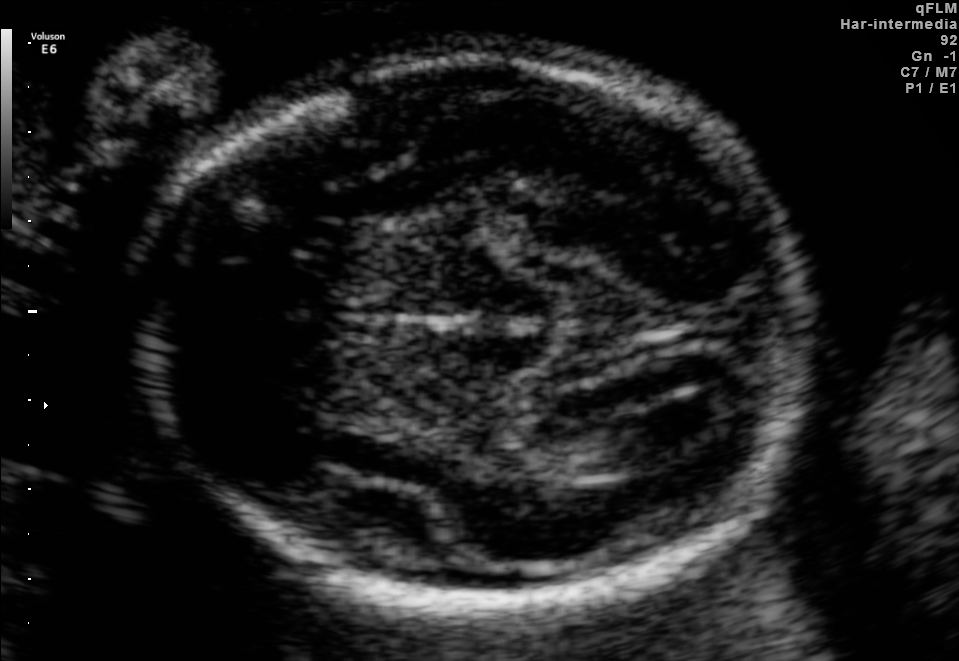
Fetal brain, trans-thalamic plane. Give [x1,y1,x2,y2] bounding boxes for each visible structure among: fetal head, CSP, LV.

Head: [134,56,817,601]
Lateral ventricle: [554,395,710,481]